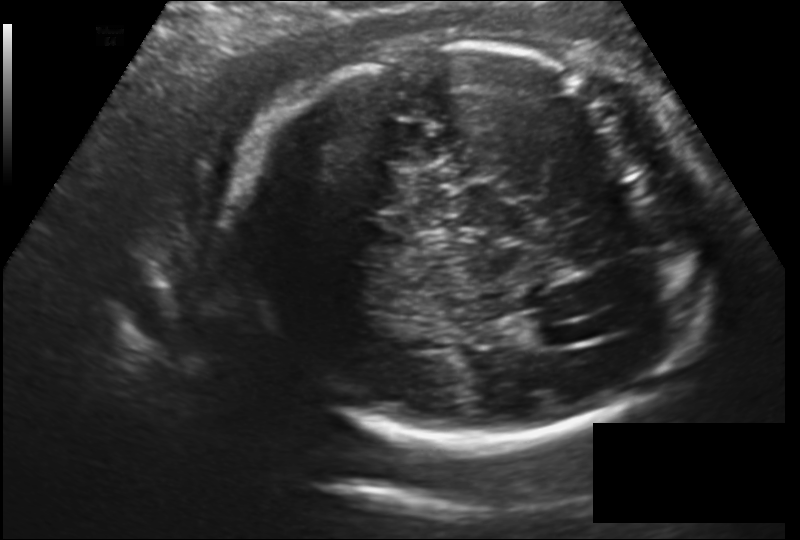
In this fetal head ultrasound, give the bounding box of the lateral ventricle. Image width: 142.0 mm.

[528,321,577,350]